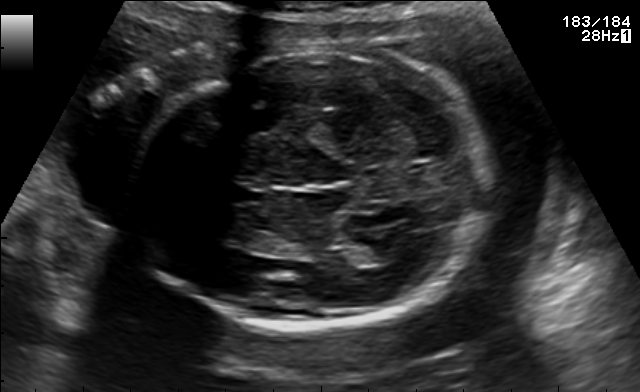
Fetal brain, trans-thalamic plane. Locate the lateral ventricle.

Lateral ventricle: [354,245,396,267]